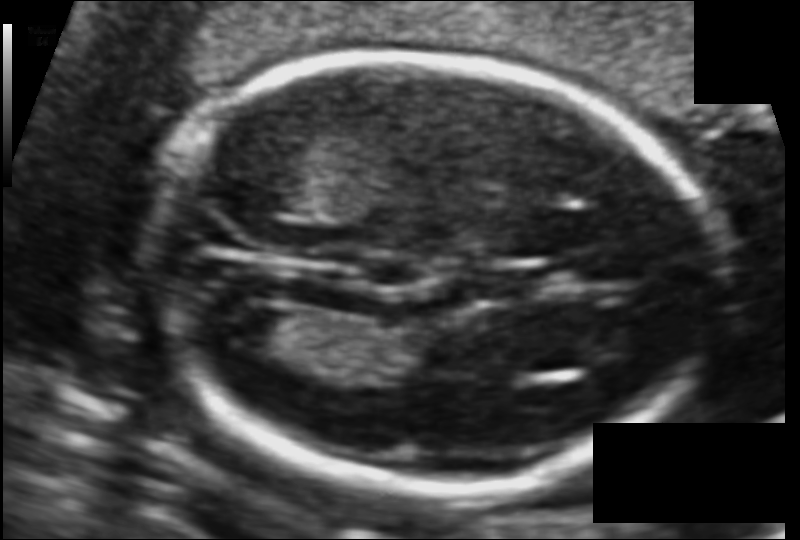
Fetal head ultrasound. Image width: 75.8 mm. Locate the fetal head.

Head: [150,52,715,488]